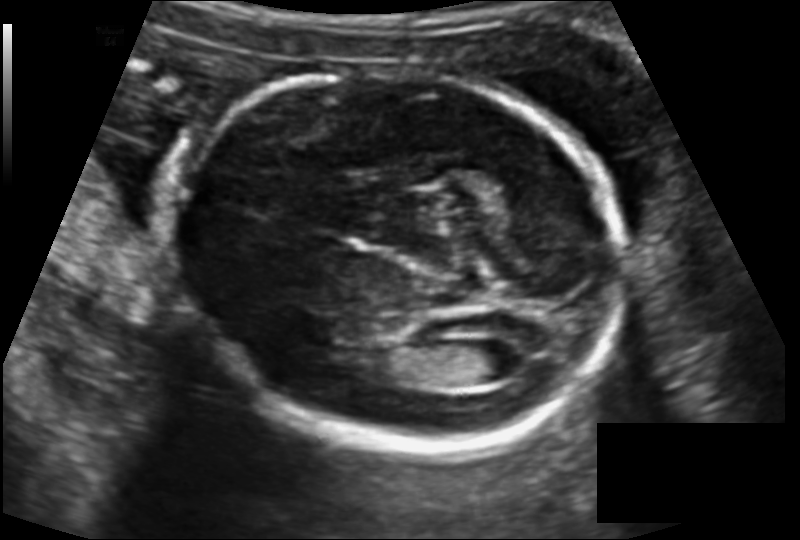
In this fetal head ultrasound, give the bounding box of the fetal head. Image width: 103.4 mm.

[168,72,632,450]